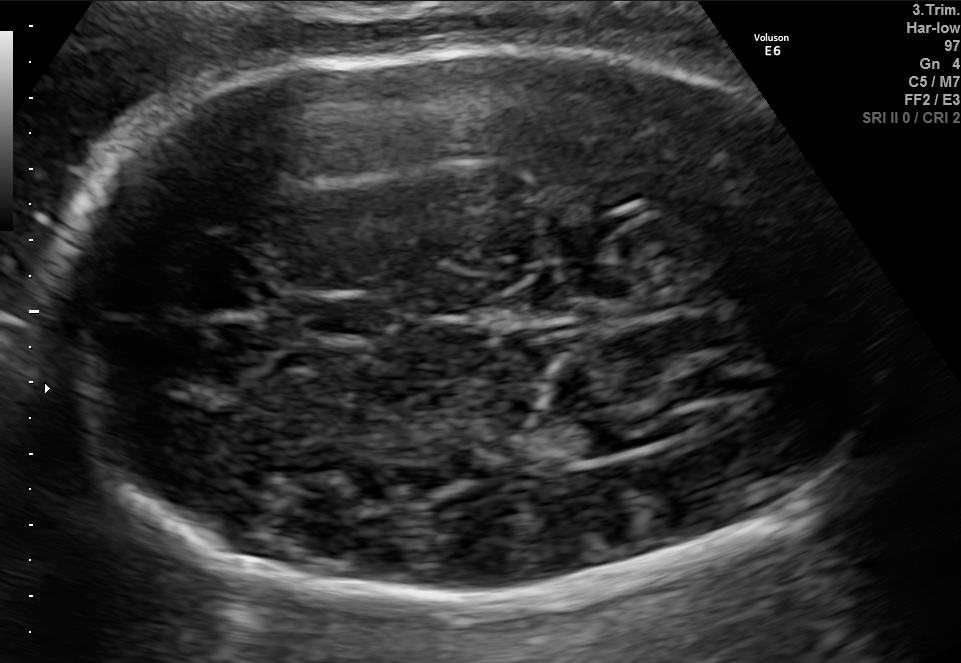
In this fetal brain, trans-thalamic plane, give the bounding box of the lateral ventricle.

[532,408,649,470]